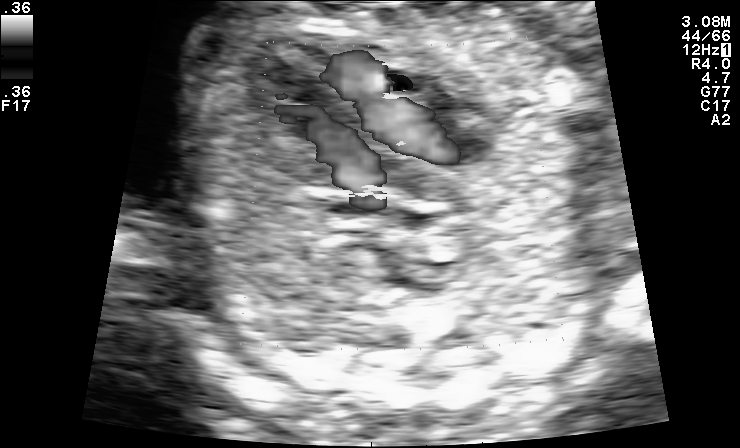
Which standard ultrasound plane is shown: fetal abdomen, fetal brain, fetal femur, fetal thorax, maternal cervix, or other? If it's fetal brain and one of the three standard brain planes (trans-thalamic, trans-cerebellum, trans-ventricular), name which.

Other